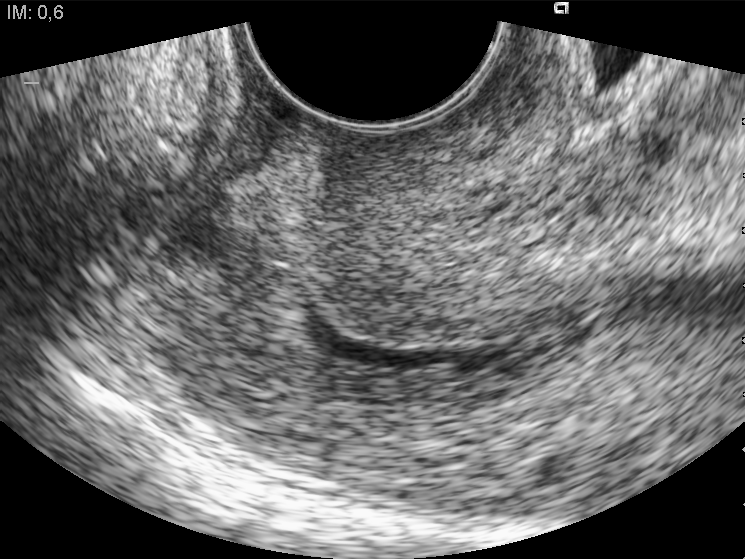
Which standard ultrasound plane is shown: fetal abdomen, fetal brain, fetal femur, fetal thorax, maternal cervix, or other? If it's fetal brain and one of the three standard brain planes (trans-thalamic, trans-cerebellum, trans-ventricular), name which.

Maternal cervix